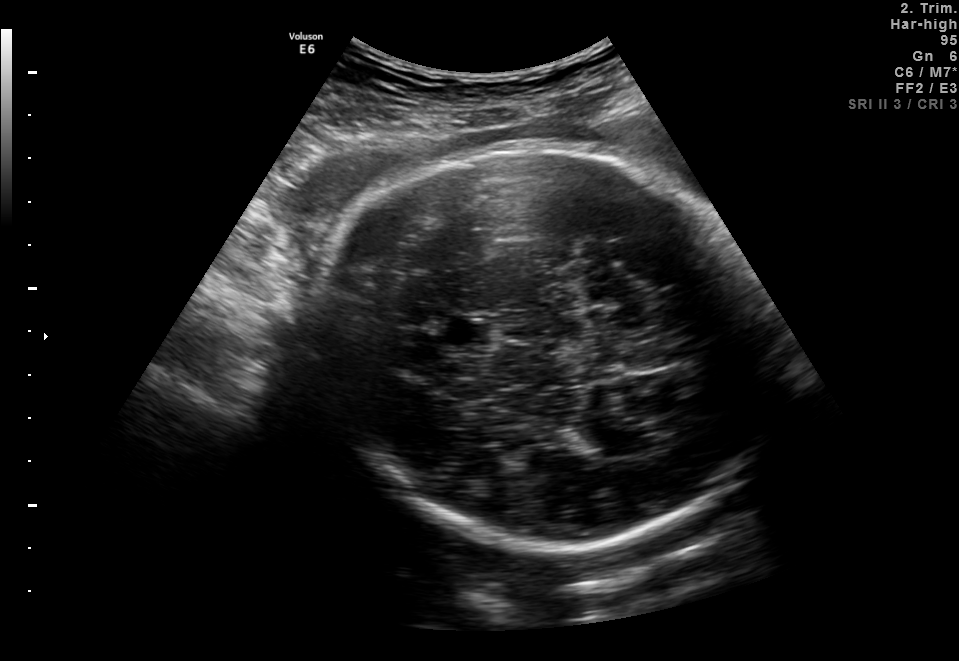
Fetal brain, trans-thalamic plane. Locate the fetal head.

Head: [313,139,764,556]